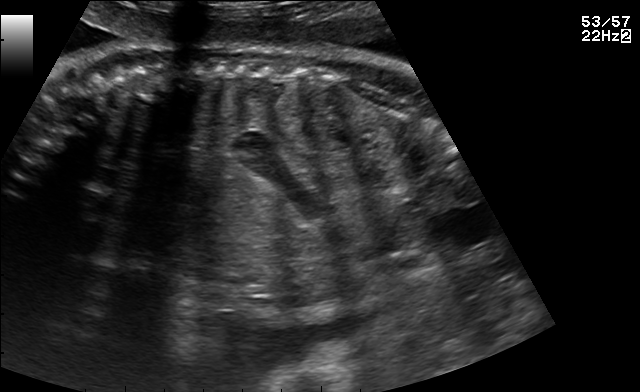
Which standard ultrasound plane is shown: fetal abdomen, fetal brain, fetal femur, fetal thorax, maternal cervix, or other? If it's fetal brain and one of the three standard brain planes (trans-thalamic, trans-cerebellum, trans-ventricular), name which.

Other